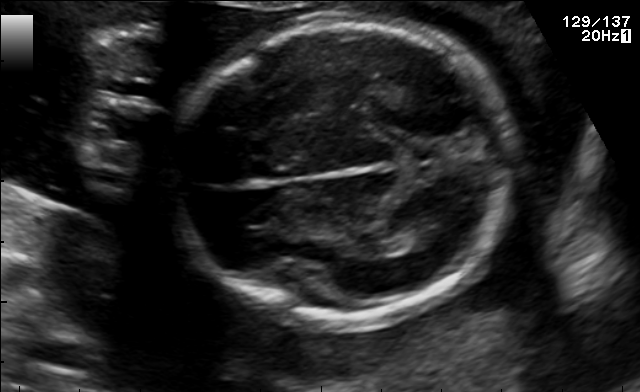
Which standard ultrasound plane is shown: fetal abdomen, fetal brain, fetal femur, fetal thorax, maternal cervix, or other? If it's fetal brain and one of the three standard brain planes (trans-thalamic, trans-cerebellum, trans-ventricular), name which.

Fetal brain (trans-thalamic plane)